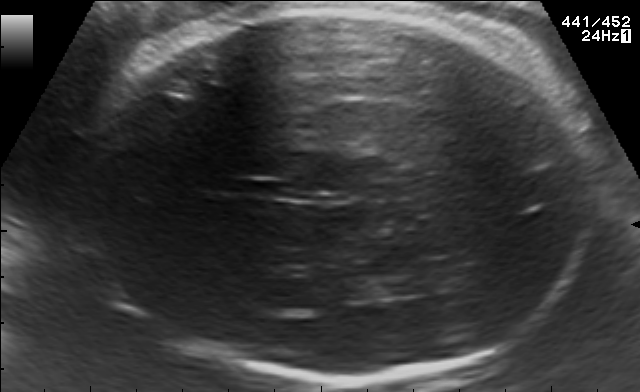
Fetal brain, trans-thalamic plane. Locate the fetal head.

Head: [72,7,591,377]